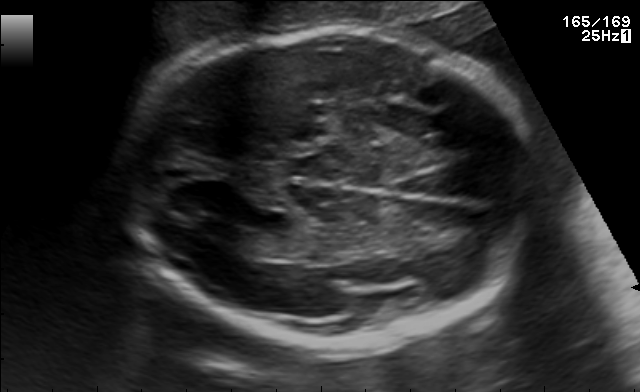
Fetal brain, trans-ventricular plane. Locate the fetal head and, if visible, the cavum septum pellucidum (CSP) and lateral ventricle (LV). Give bounding boxes as [x1,y1,x2,y2].

Head: [114,23,547,350]